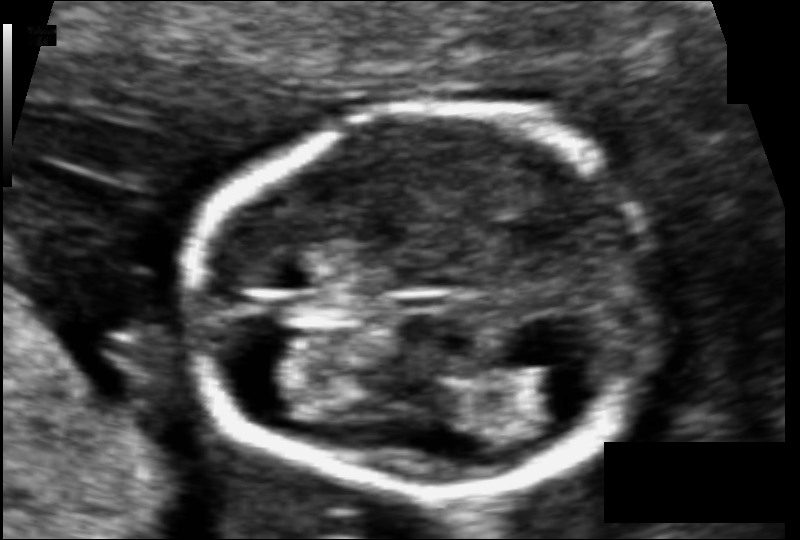
Measure the fetal head circumference shown in this ultrasound image. Image width: 52.4 mm.

Head circumference: 90.3 mm.